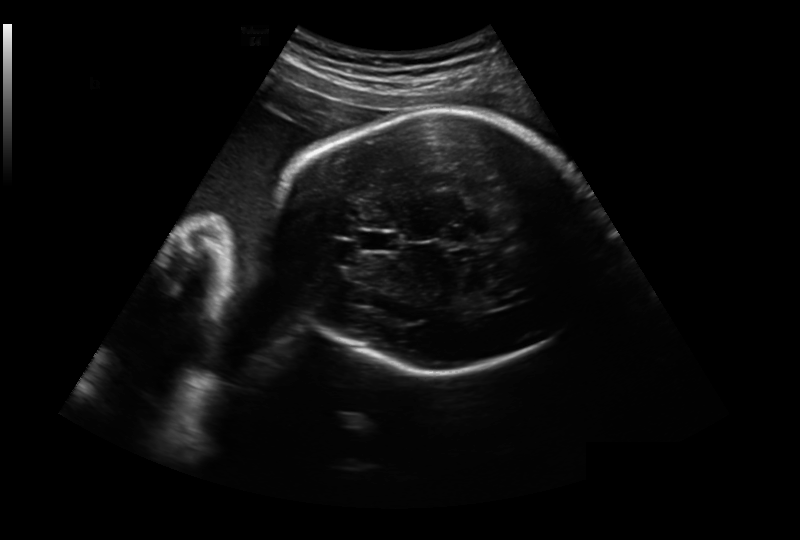
Fetal head ultrasound. Image width: 224.7 mm. Where is the fetal head?

Head bounding box: [274,110,602,373]